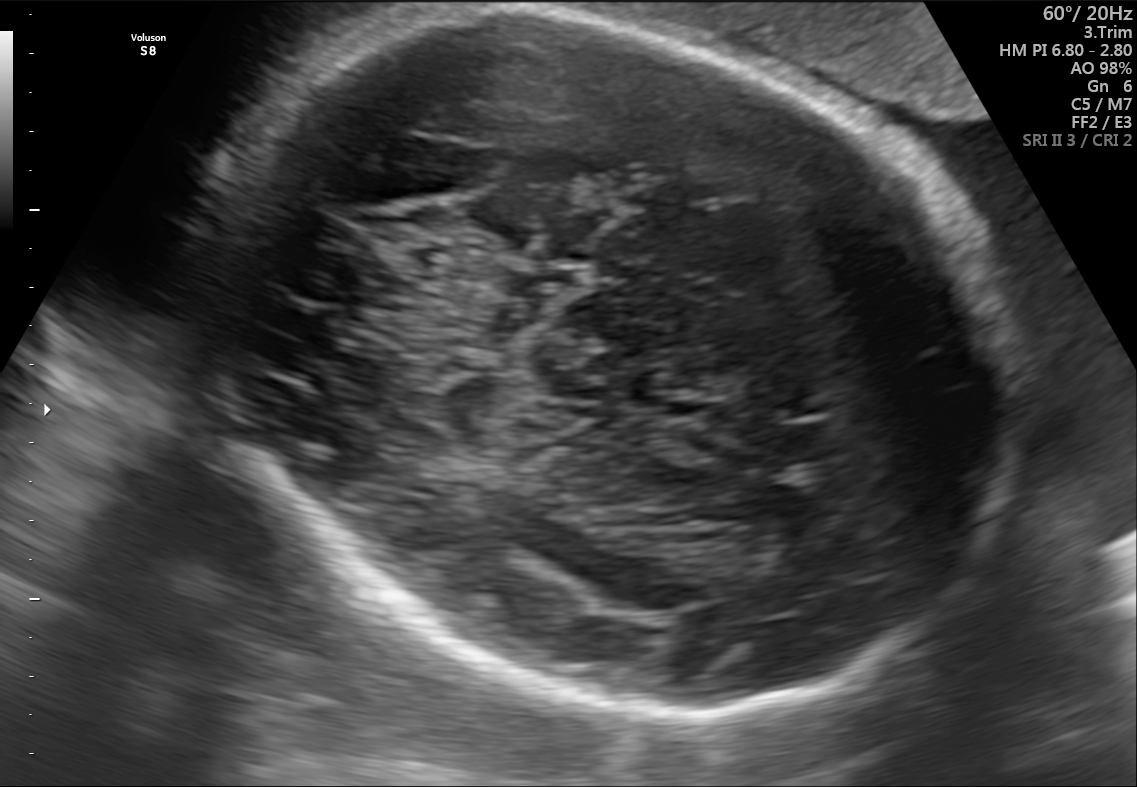
Fetal brain, trans-thalamic plane. Locate the fetal head.

Head: [165,8,1020,726]